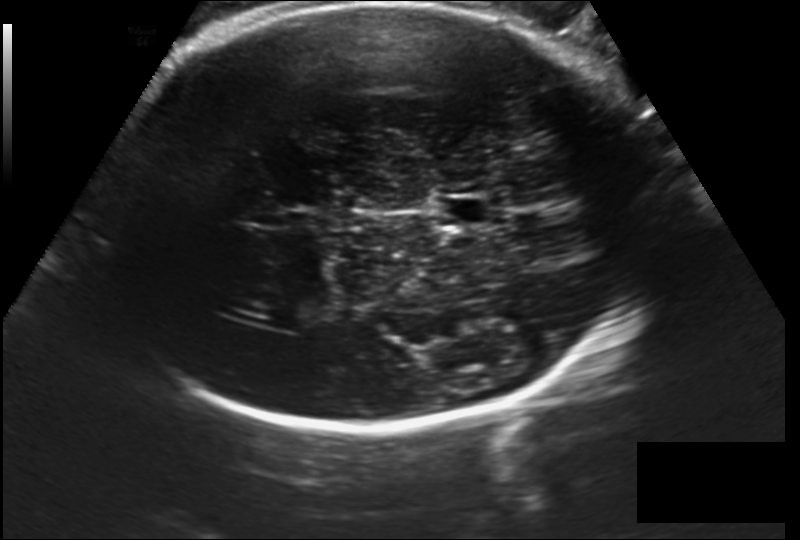
In this fetal head ultrasound, give the bounding box of the cavum septum pellucidum. Image width: 162.0 mm.

[434,194,490,228]